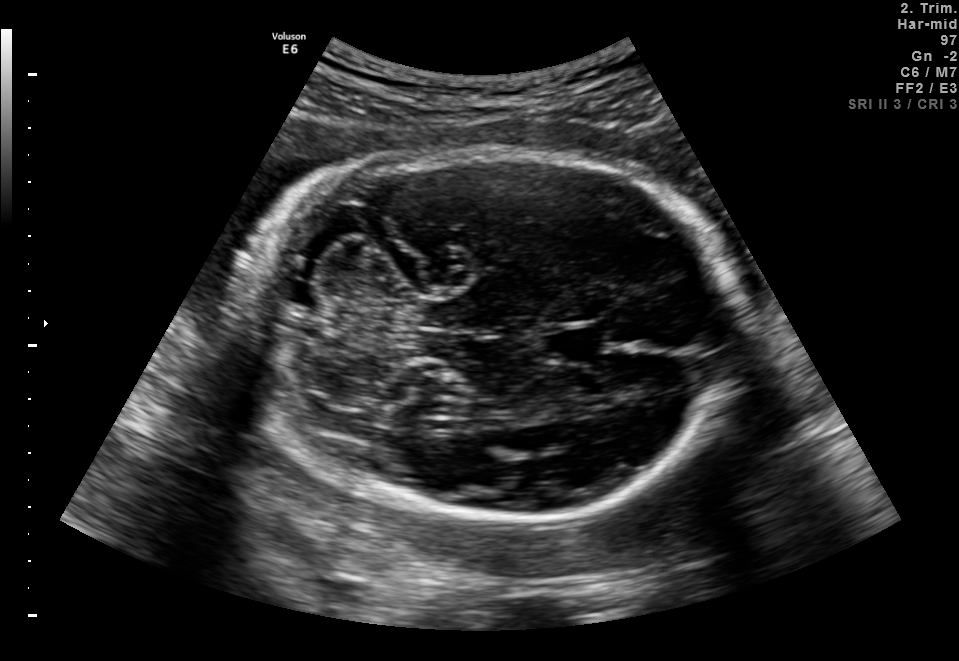
In this fetal brain, trans-cerebellum plane, give the bounding box of the fetal head.

[239,150,740,521]